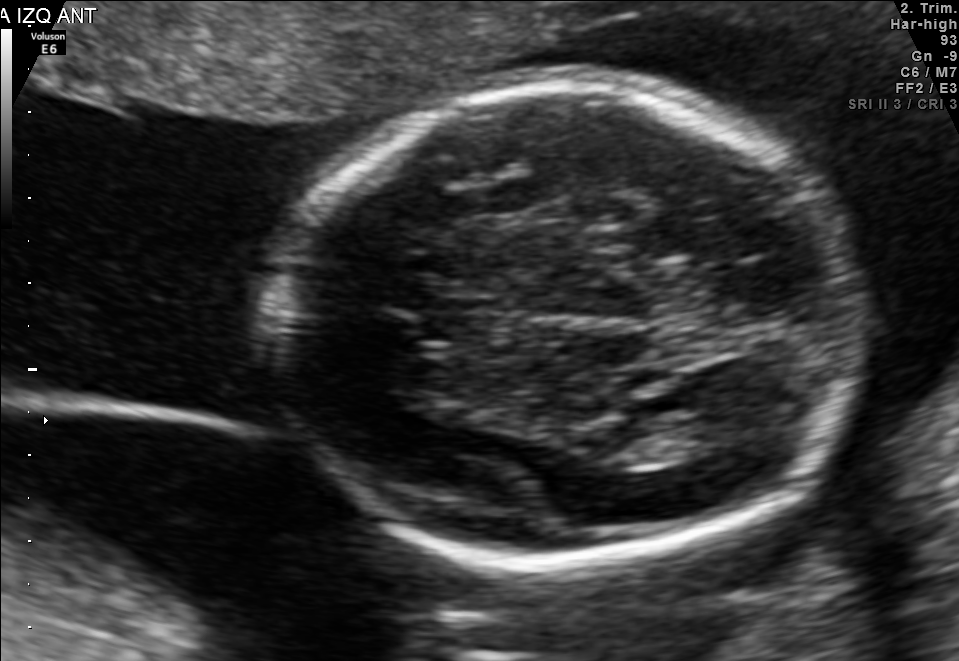
Fetal brain, trans-thalamic plane. Locate the cavum septum pellucidum.

CSP: [421,301,498,339]